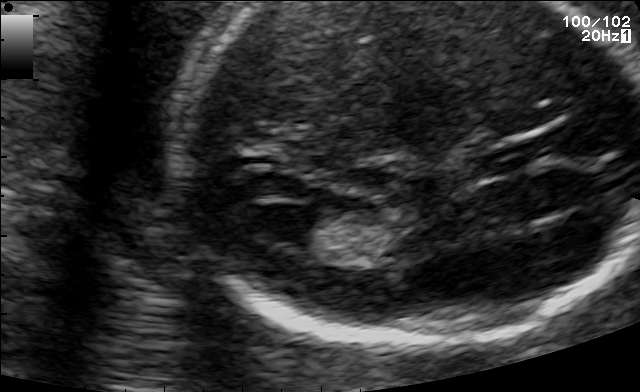
Identify the standard plane in this ultrasound image: fetal abdomen, fetal brain, fetal femur, fetal thorax, maternal cervix, or other. If it's fetal brain and one of the three standard brain planes (trans-thalamic, trans-cerebellum, trans-ventricular), name which.

Fetal brain (trans-ventricular plane)